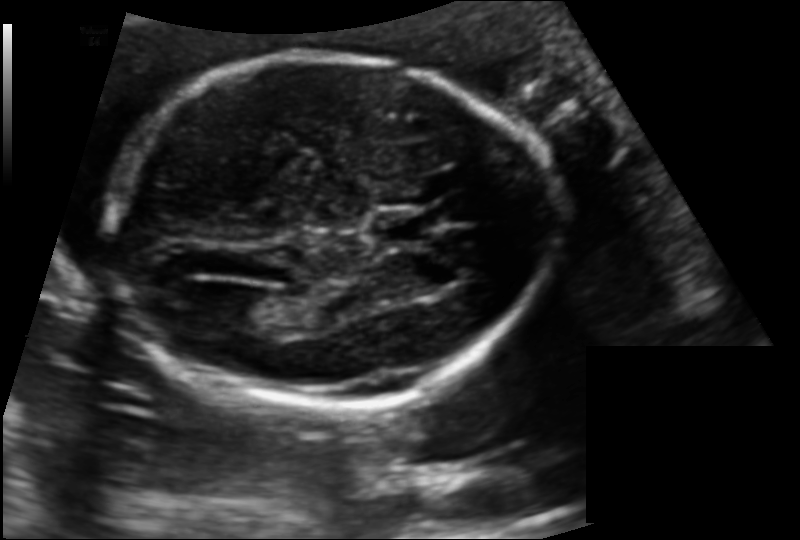
Fetal head ultrasound. Image width: 105.8 mm. Where is the cavum septum pellucidum?

CSP bounding box: [376,211,431,243]